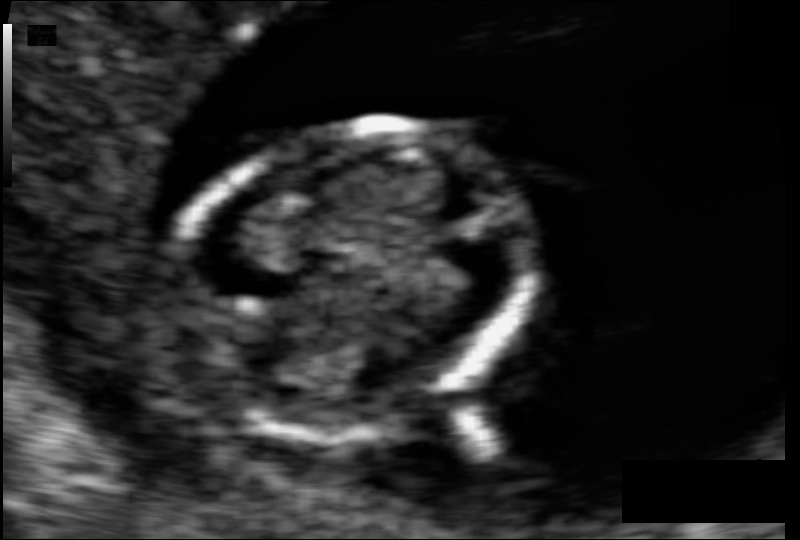
From this fetal ultrasound, estimate the head circumference (image width 54.9 mm).

Head circumference: 77.2 mm.